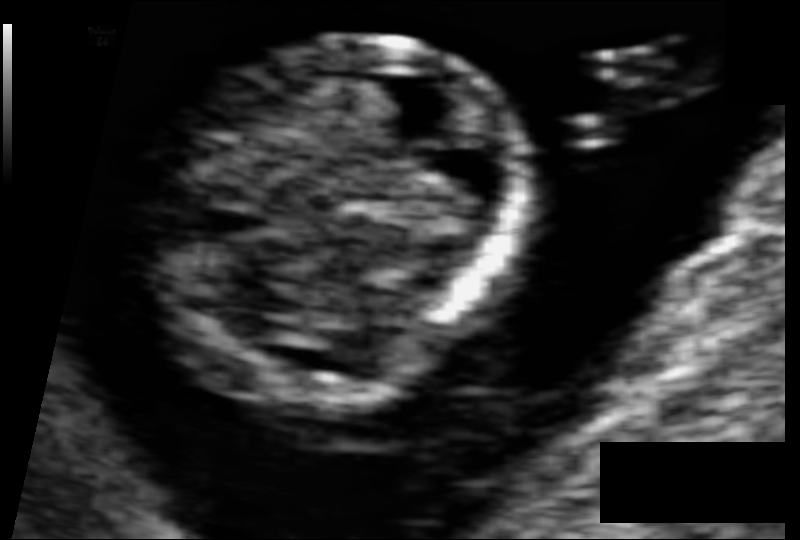
Estimate the fetal head circumference from this 2D ultrasound.

Head circumference: 64.3 mm (image width 43.4 mm).